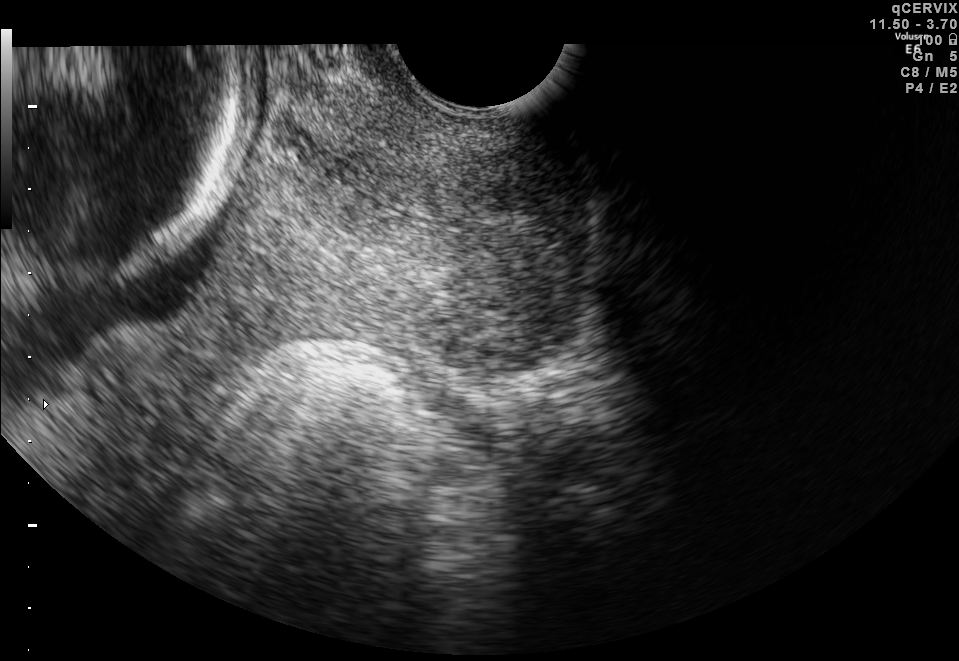
Identify the standard plane in this ultrasound image: fetal abdomen, fetal brain, fetal femur, fetal thorax, maternal cervix, or other. If it's fetal brain and one of the three standard brain planes (trans-thalamic, trans-cerebellum, trans-ventricular), name which.

Maternal cervix